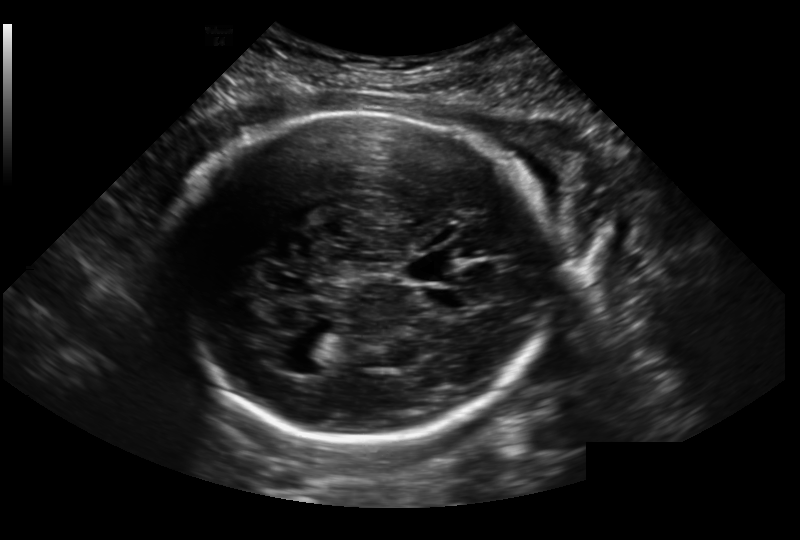
Fetal head ultrasound. Image width: 188.7 mm. Locate the fetal head.

Head: [176,109,549,443]